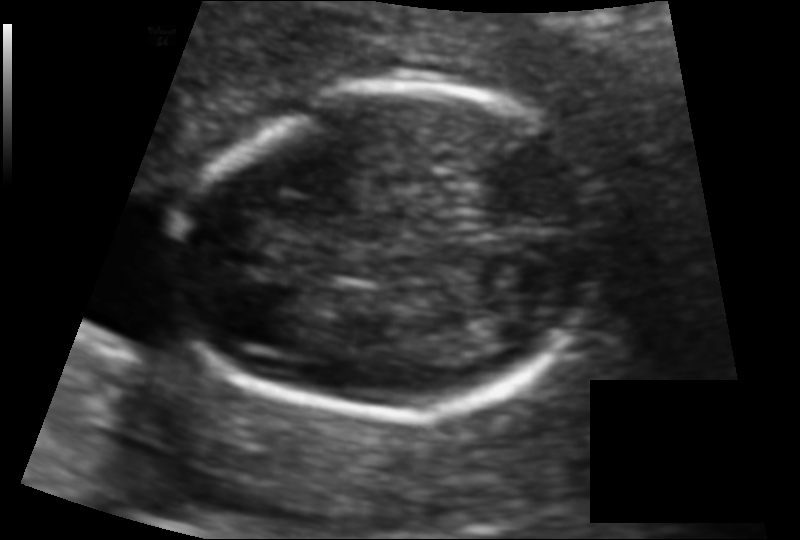
Estimate the fetal head circumference from this 2D ultrasound.

Head circumference: 119.8 mm (image width 76.2 mm).